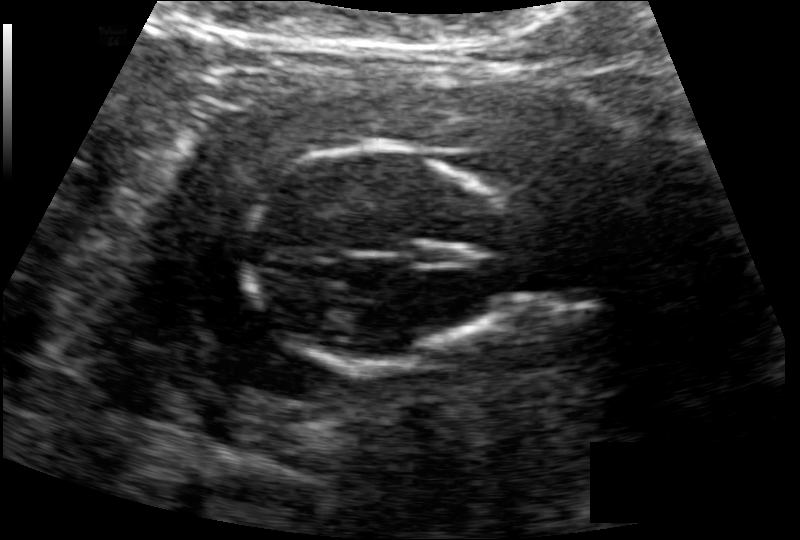
Fetal head ultrasound. Image width: 100.6 mm. Locate the fetal head.

Head: [246,145,507,365]